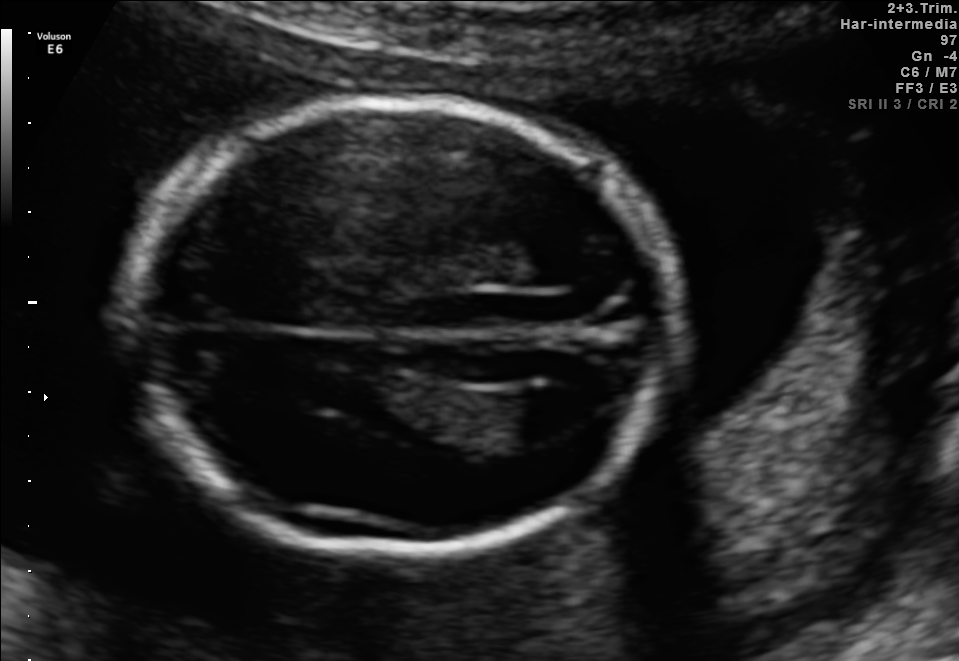
Fetal brain, trans-ventricular plane. Where is the fetal head?

Head bounding box: [106,90,699,567]